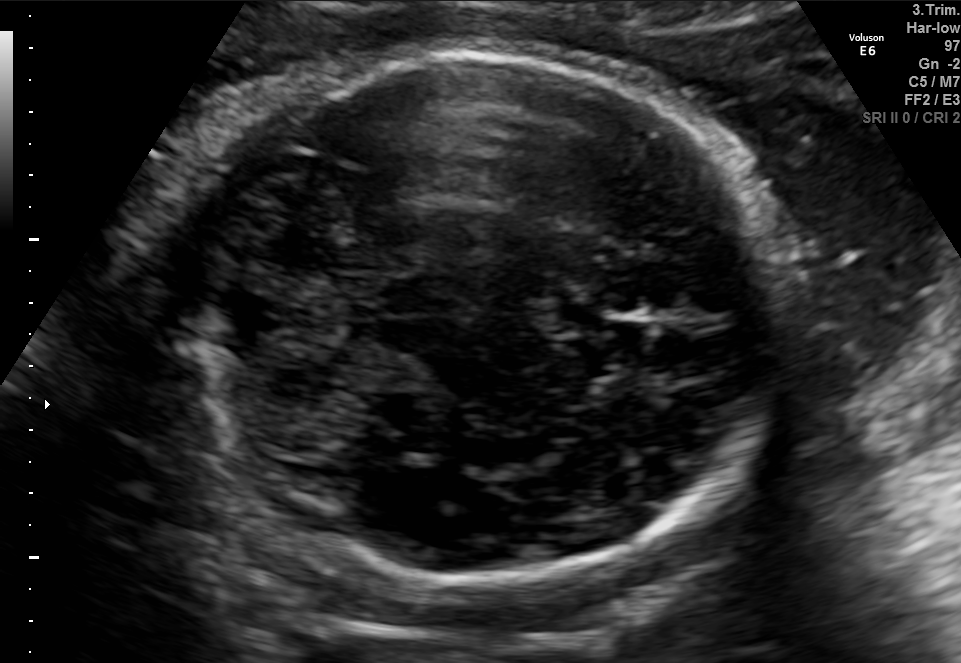
In this fetal brain, trans-cerebellum plane, give the bounding box of the fetal head.

[163,55,778,578]